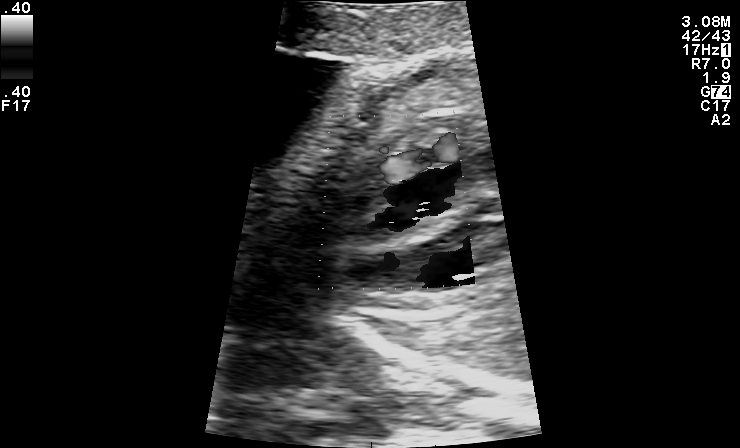
Identify the standard plane in this ultrasound image: fetal abdomen, fetal brain, fetal femur, fetal thorax, maternal cervix, or other. If it's fetal brain and one of the three standard brain planes (trans-thalamic, trans-cerebellum, trans-ventricular), name which.

Other